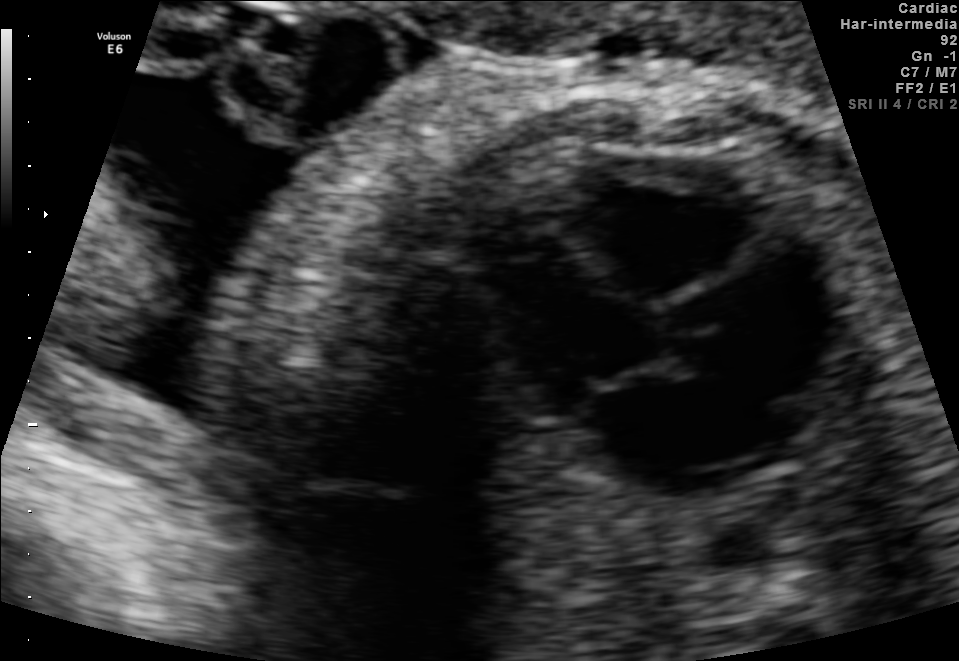
This is a 2D ultrasound frame. Does it show fetal abdomen, fetal brain, fetal femur, fetal thorax, maternal cervix, or other? If it's fetal brain and one of the three standard brain planes (trans-thalamic, trans-cerebellum, trans-ventricular), name which.

Fetal thorax